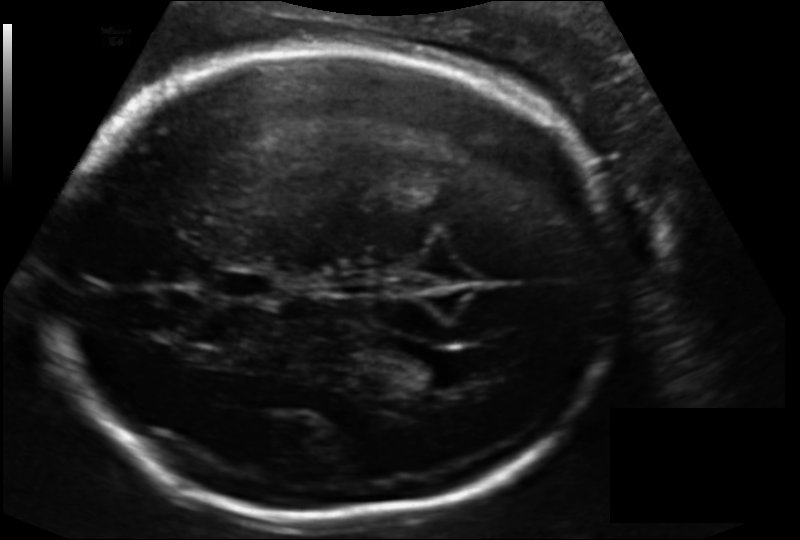
Fetal head ultrasound. Image width: 124.7 mm. Locate the fetal head.

Head: [43,45,614,518]